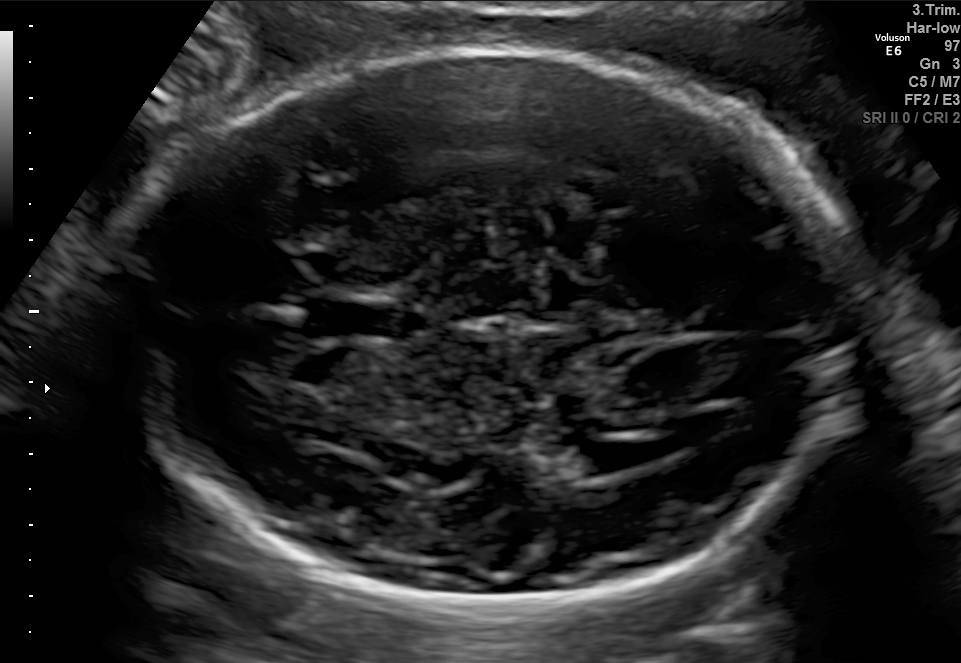
This is a 2D ultrasound frame. Does it show fetal abdomen, fetal brain, fetal femur, fetal thorax, maternal cervix, or other? If it's fetal brain and one of the three standard brain planes (trans-thalamic, trans-cerebellum, trans-ventricular), name which.

Fetal brain (trans-ventricular plane)